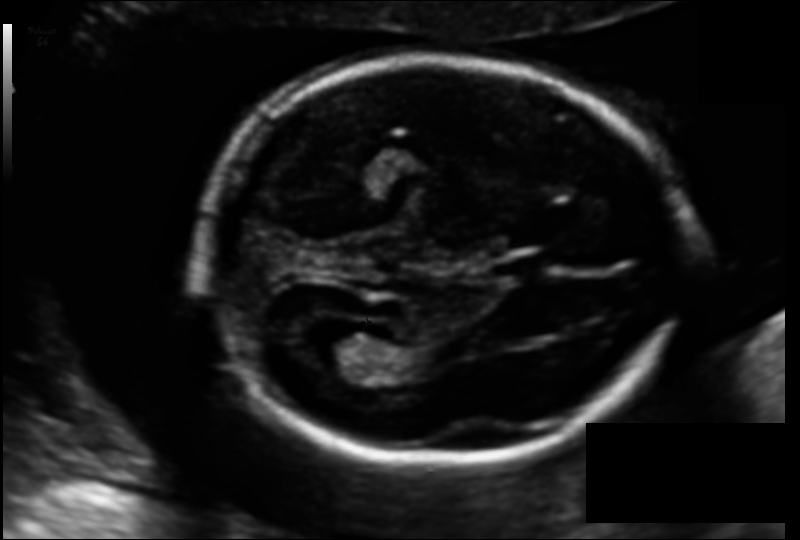
Fetal head ultrasound. Image width: 97.9 mm. Where is the fetal head?

Head bounding box: [198,60,687,464]